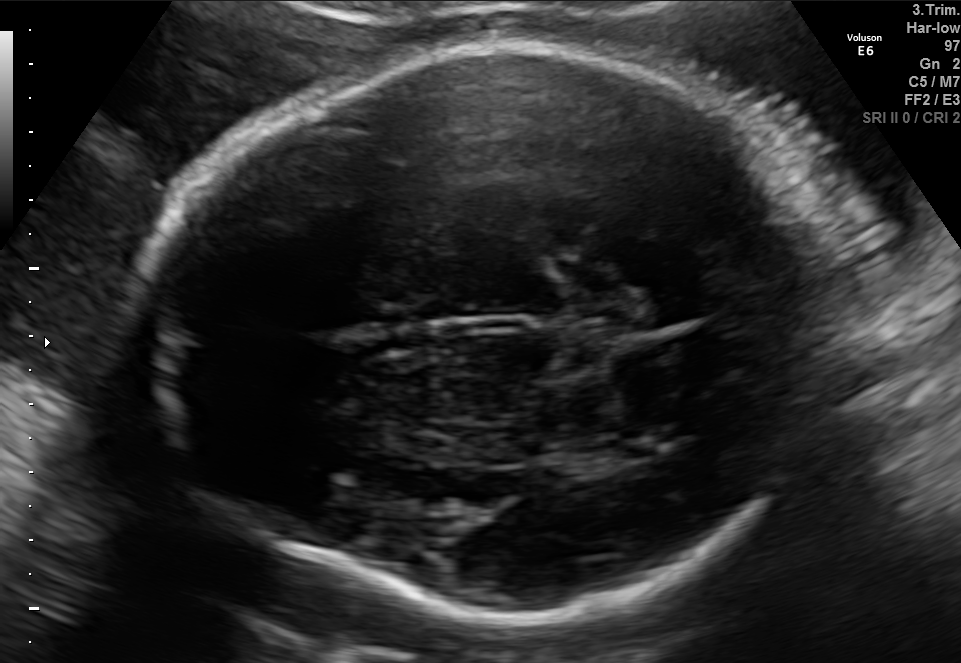
Fetal brain, trans-thalamic plane. Locate the fetal head.

Head: [137,42,852,621]